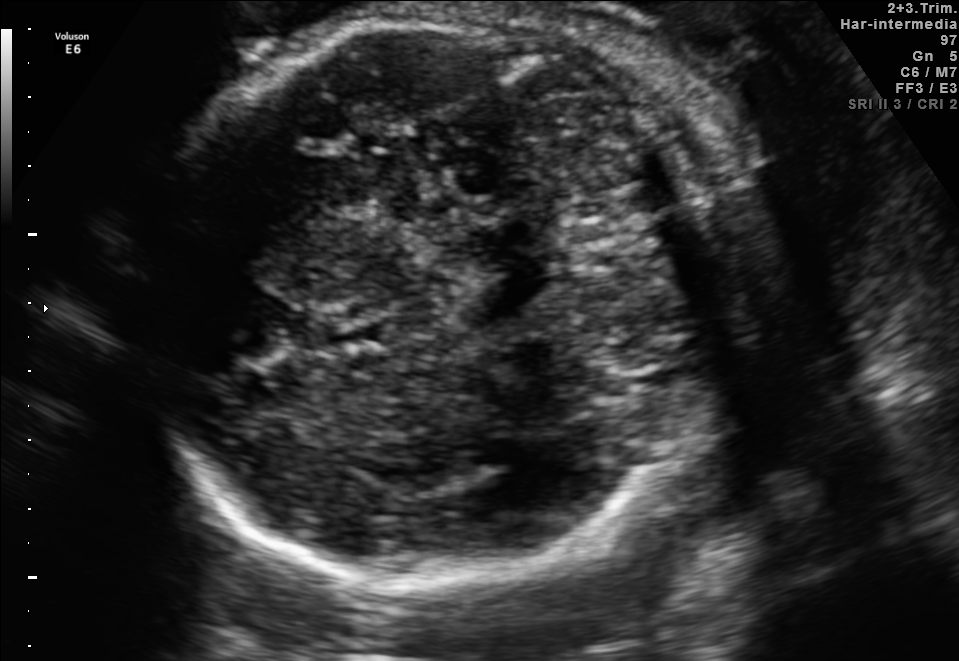
Identify the standard plane in this ultrasound image: fetal abdomen, fetal brain, fetal femur, fetal thorax, maternal cervix, or other. If it's fetal brain and one of the three standard brain planes (trans-thalamic, trans-cerebellum, trans-ventricular), name which.

Fetal brain (trans-cerebellum plane)